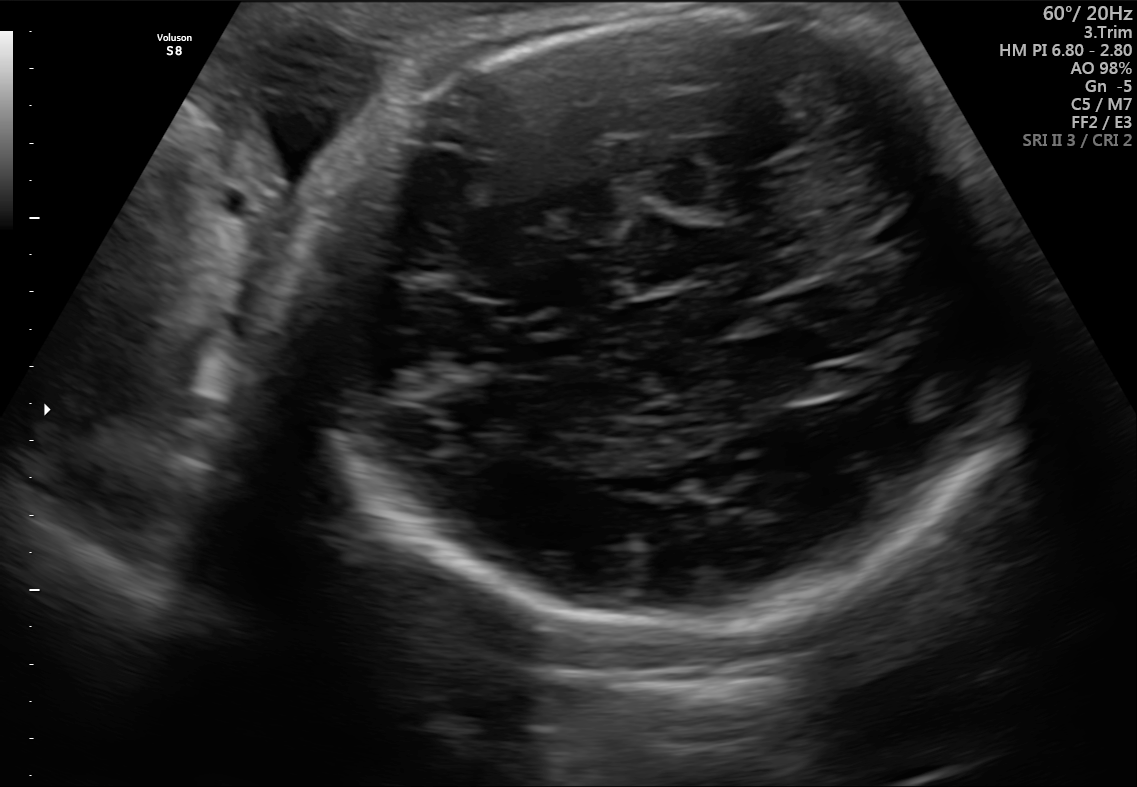
Fetal brain, trans-cerebellum plane. Give [x1,y1,x2,y2] bounding boxes for each visible structure among: fetal head, CSP, LV.

Head: [314,8,1020,631]